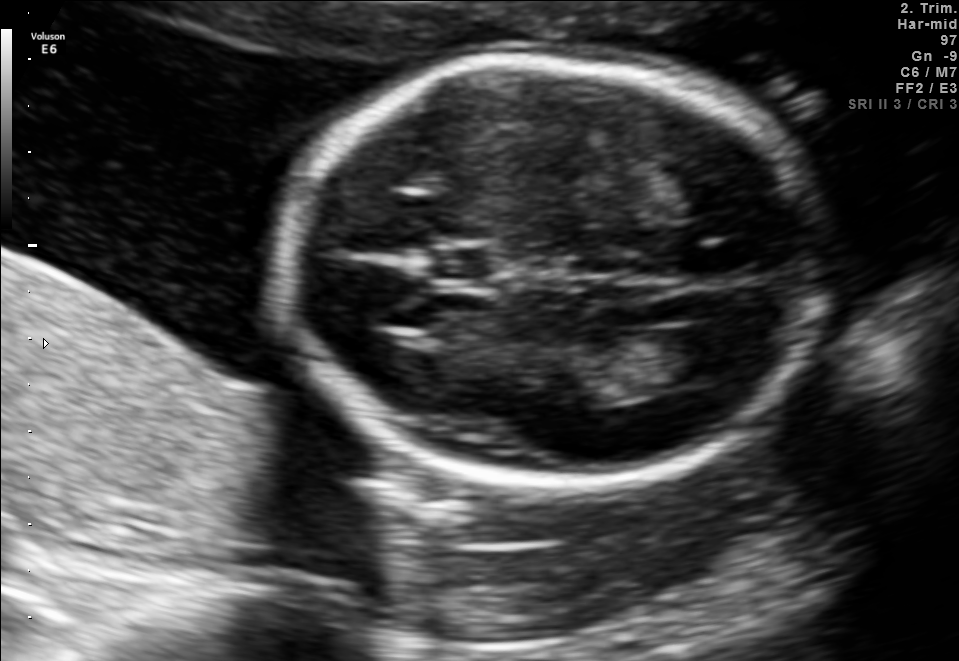
Fetal brain, trans-ventricular plane. Locate the fetal head and, if visible, the cavum septum pellucidum (CSP) and lateral ventricle (LV). Give bounding boxes as [x1,y1,x2,y2].

Head: [268,50,843,495]
CSP: [434,250,488,277]
Lateral ventricle: [660,320,756,386]